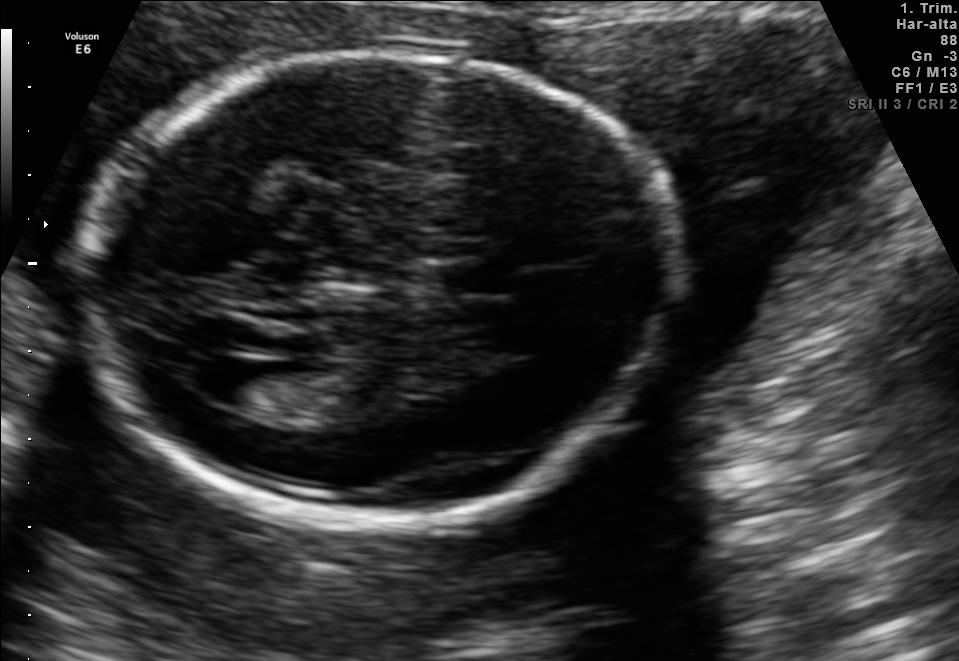
Which standard ultrasound plane is shown: fetal abdomen, fetal brain, fetal femur, fetal thorax, maternal cervix, or other? If it's fetal brain and one of the three standard brain planes (trans-thalamic, trans-cerebellum, trans-ventricular), name which.

Fetal brain (trans-ventricular plane)